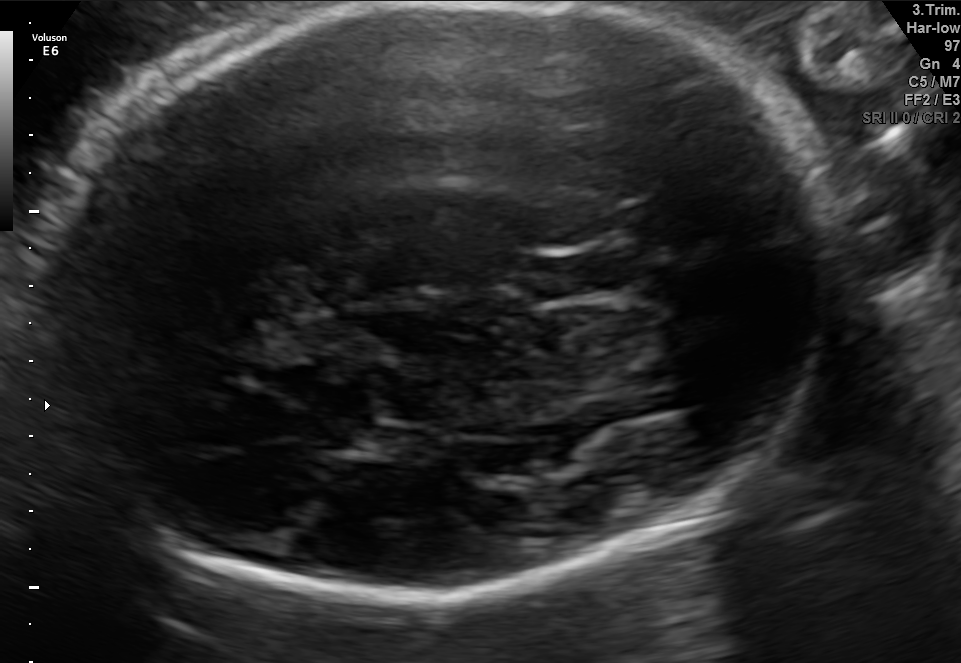
Fetal brain, trans-thalamic plane. Where is the lateral ventricle?

Lateral ventricle bounding box: [310,409,390,459]